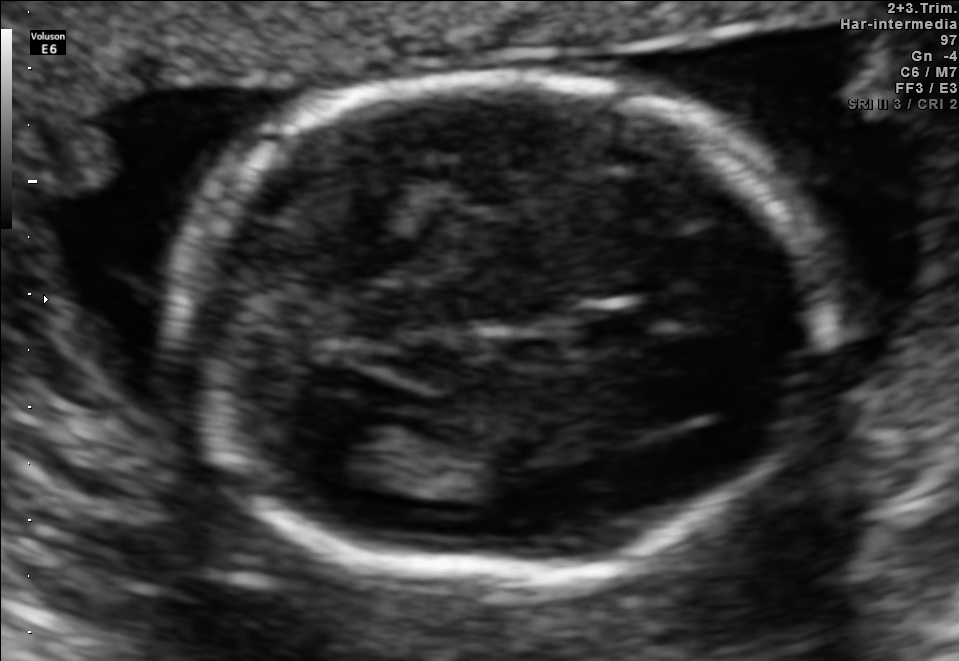
Fetal brain, trans-thalamic plane. Where is the cavum septum pellucidum?

CSP bounding box: [573,303,662,355]